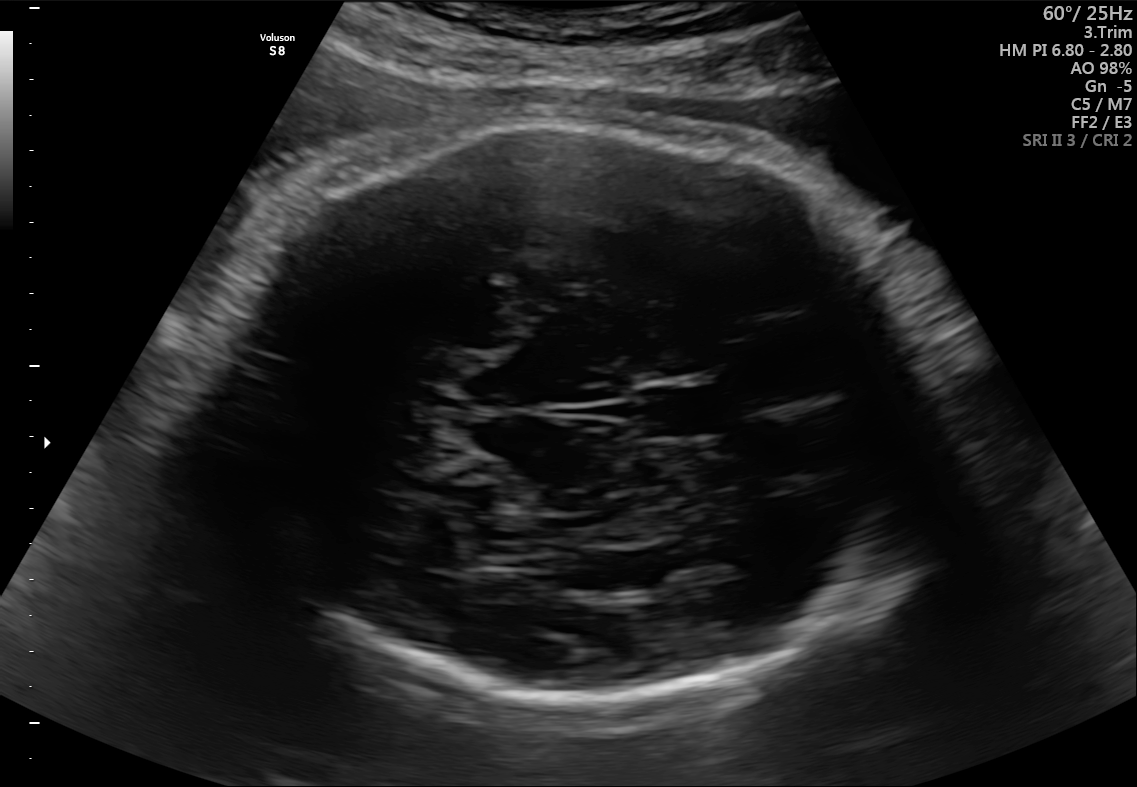
Fetal brain, trans-thalamic plane. Where is the fetal head?

Head bounding box: [215,124,930,701]